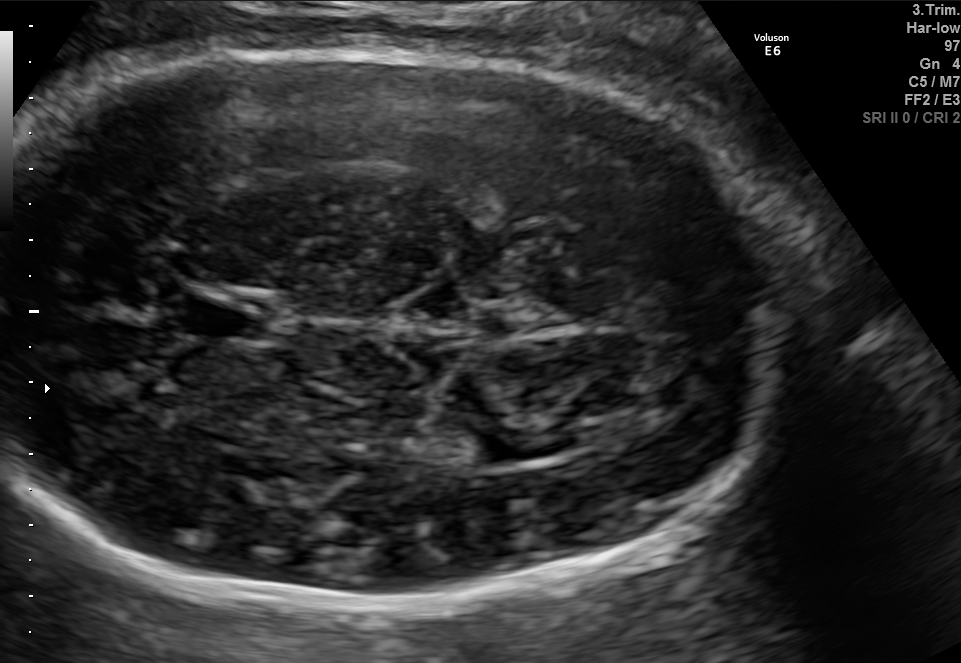
Fetal brain, trans-thalamic plane. Give [x1,y1,x2,y2] bounding boxes for each visible structure among: fetal head, CSP, LV.

Head: [4,49,789,614]
CSP: [183,296,270,337]
Lateral ventricle: [472,420,563,467]